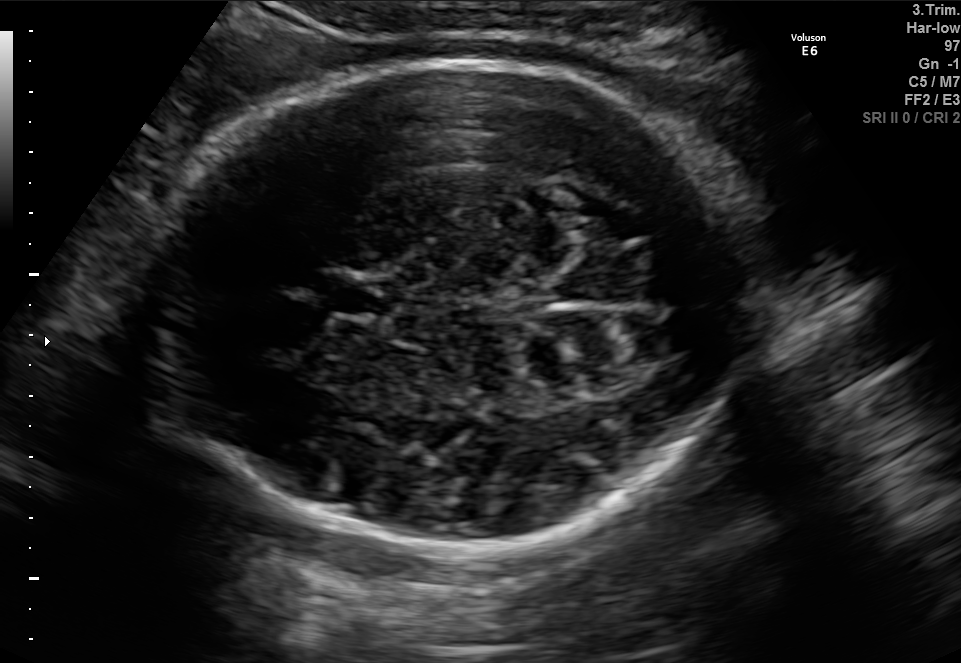
Fetal brain, trans-thalamic plane. Where is the cavum septum pellucidum?

CSP bounding box: [320,278,383,319]